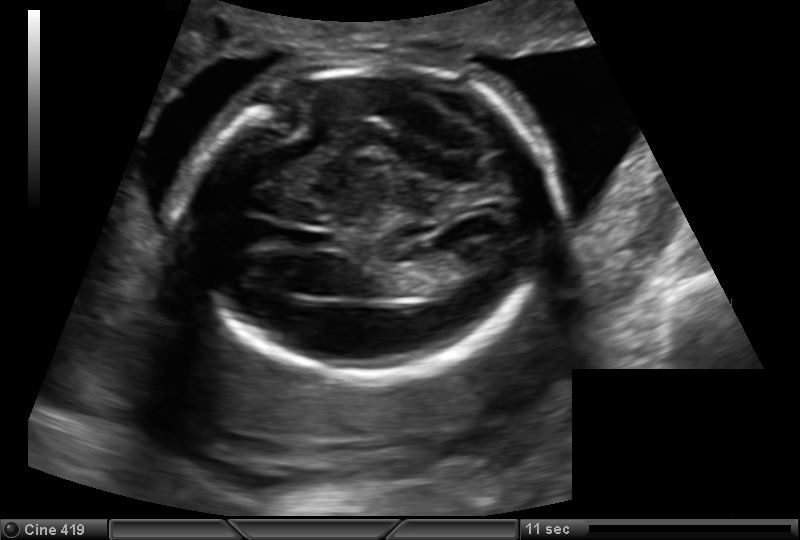
Fetal head ultrasound. Image width: 122.2 mm. Locate the fetal head and, if visible, the cavum septum pellucidum (CSP) and lateral ventricle (LV). Give bounding boxes as [x1,y1,x2,y2].

Head: [191,62,547,373]